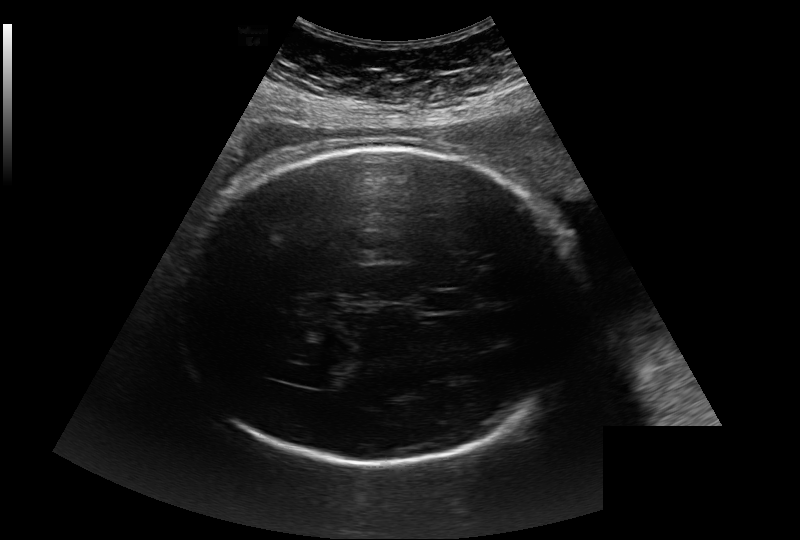
Fetal head ultrasound. Image width: 227.4 mm. Give [x1,y1,x2,y2] bounding boxes for each visible structure among: fetal head, CSP, LV.

Head: [178,147,579,465]
CSP: [418,288,475,314]
Lateral ventricle: [309,370,342,391]